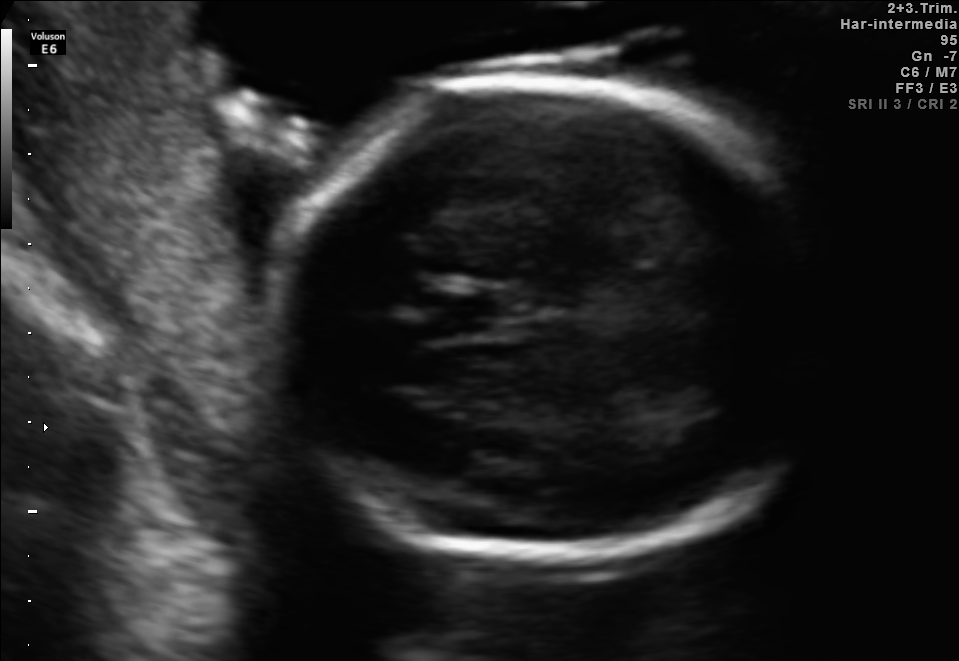
Fetal brain, trans-thalamic plane. Locate the cavum septum pellucidum.

CSP: [427,290,503,337]